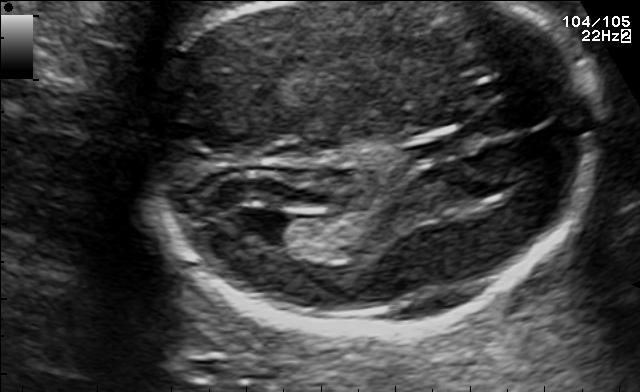
Fetal brain, trans-ventricular plane. Give [x1,y1,x2,y2] bounding boxes for each visible structure among: CSP, LV.

CSP: [398,116,487,173]
Lateral ventricle: [227,197,305,249]